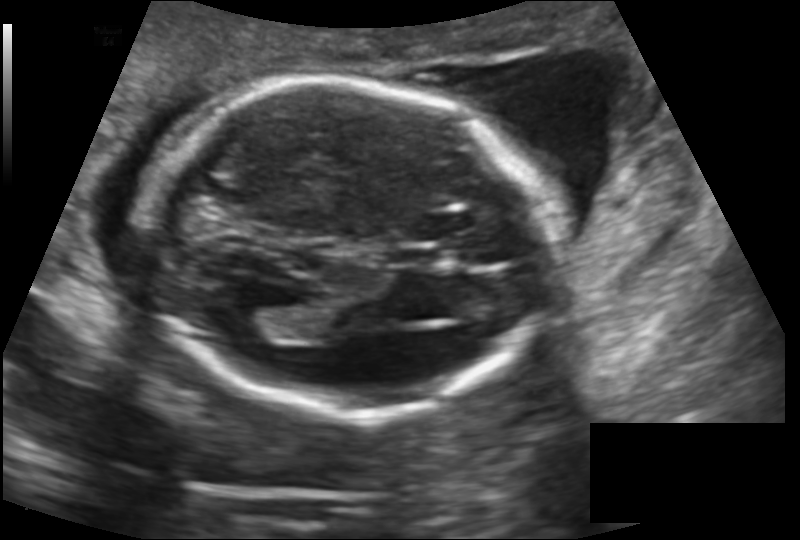
Estimate the fetal head circumference from this 2D ultrasound. Image width: 116.4 mm.

Head circumference: 175.0 mm.